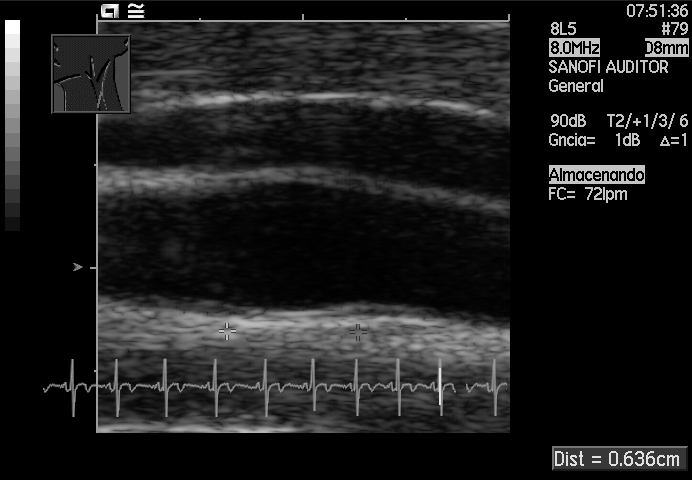
Identify the standard plane in this ultrasound image: fetal abdomen, fetal brain, fetal femur, fetal thorax, maternal cervix, or other. If it's fetal brain and one of the three standard brain planes (trans-thalamic, trans-cerebellum, trans-ventricular), name which.

Other